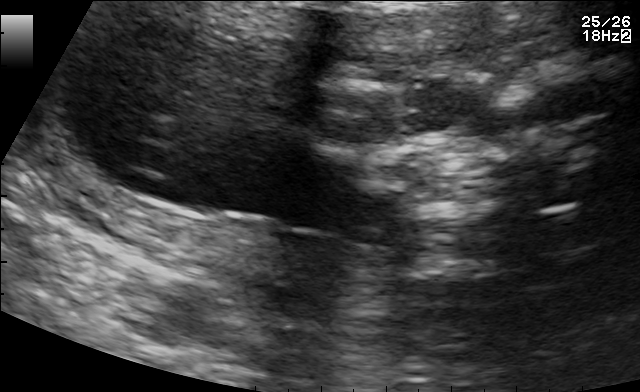
Classify this ultrasound image as one of these — fetal abdomen, fetal brain, fetal femur, fetal thorax, maternal cervix, or other. If it's fetal brain and one of the three standard brain planes (trans-thalamic, trans-cerebellum, trans-ventricular), name which.

Other